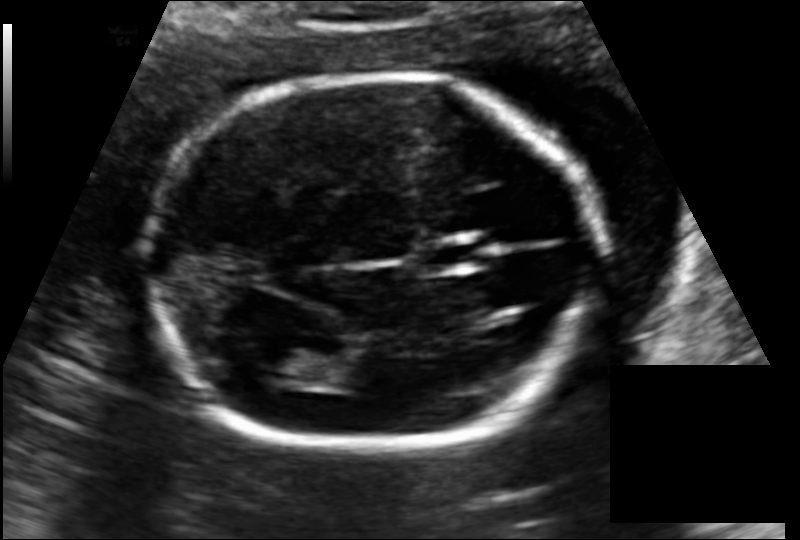
In this fetal head ultrasound, give bounding boxes for the head outline, cavum septum pellucidum (CSP), and lateral ventricle (LV), where visible. Image width: 101.6 mm.

Head: [148,74,603,453]
CSP: [417,238,482,272]
Lateral ventricle: [259,342,325,392]